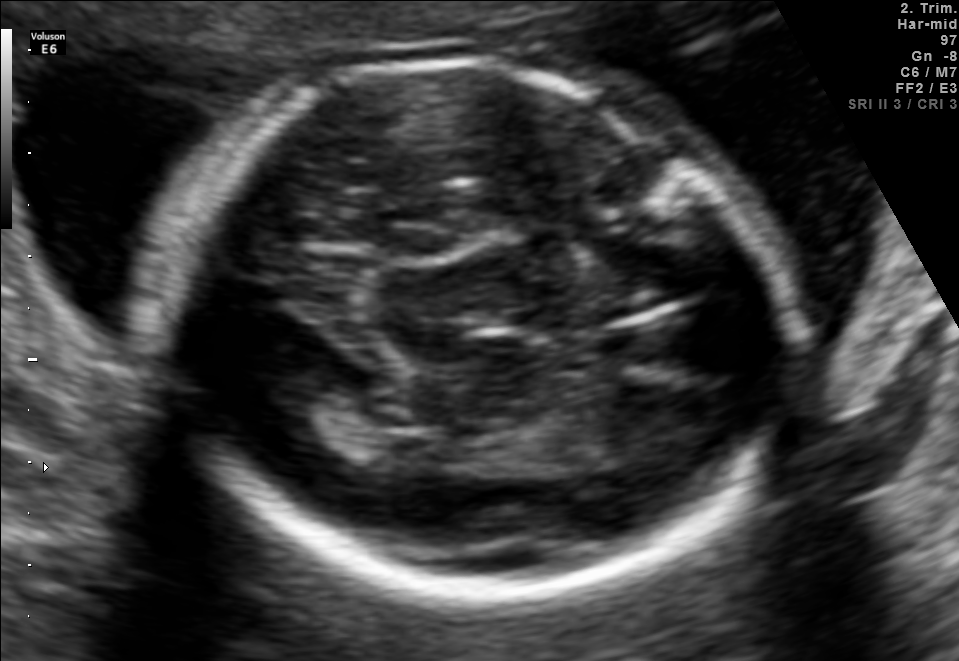
In this fetal brain, trans-thalamic plane, give the bounding box of the fetal head.

[158,64,795,599]